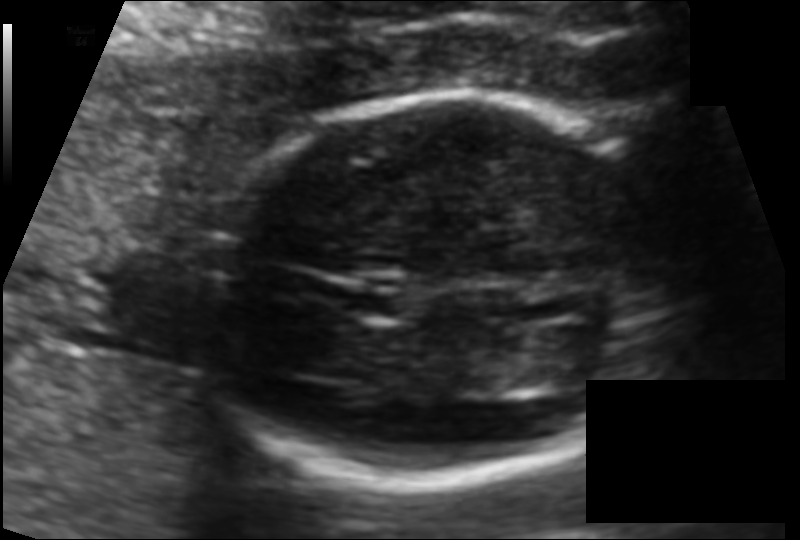
Estimate the fetal head circumference from this 2D ultrasound.

Head circumference: 142.2 mm (image width 80.0 mm).